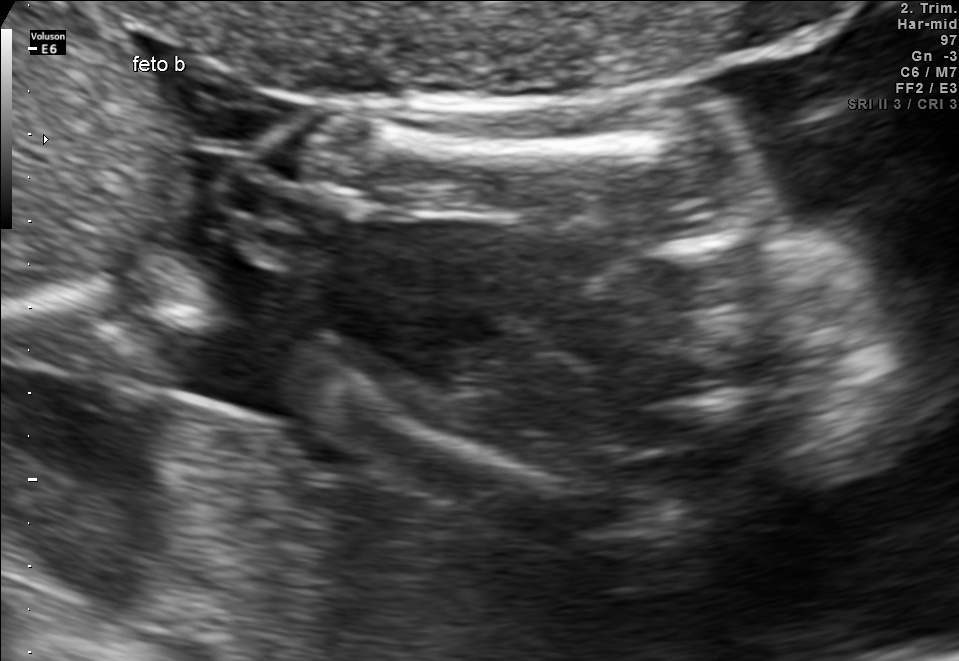
This is a 2D ultrasound frame. Does it show fetal abdomen, fetal brain, fetal femur, fetal thorax, maternal cervix, or other? If it's fetal brain and one of the three standard brain planes (trans-thalamic, trans-cerebellum, trans-ventricular), name which.

Fetal femur